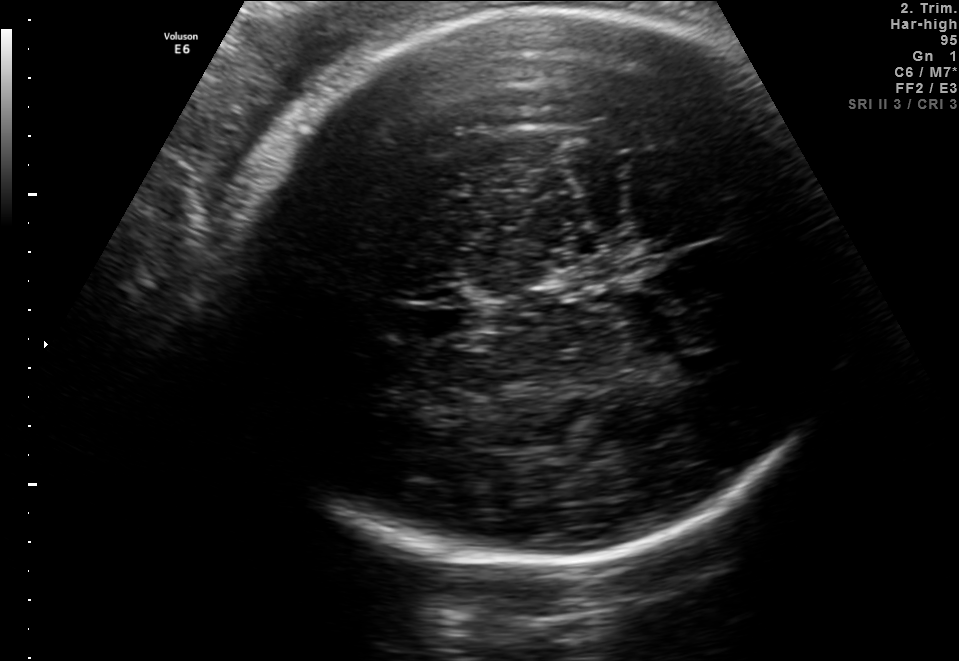
In this fetal brain, trans-thalamic plane, give the bounding box of the fetal head.

[234,6,845,563]